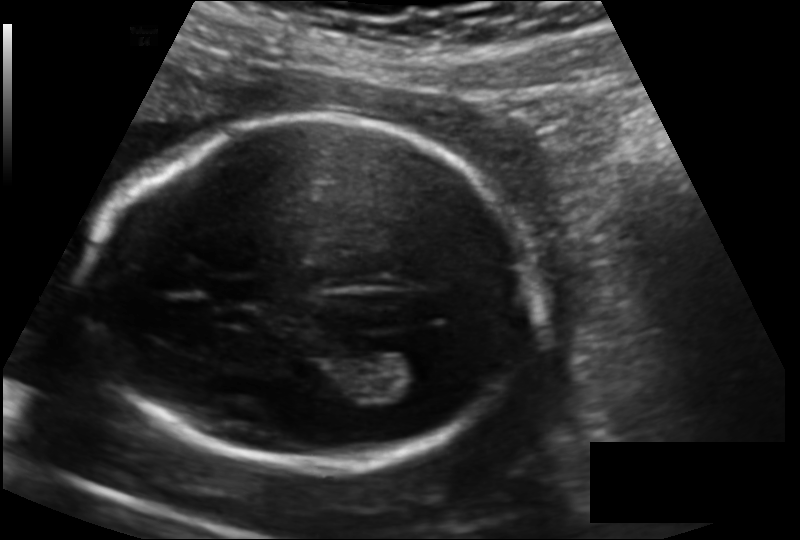
Fetal head ultrasound. Image width: 111.4 mm. Locate the fetal head.

Head: [86,118,529,465]